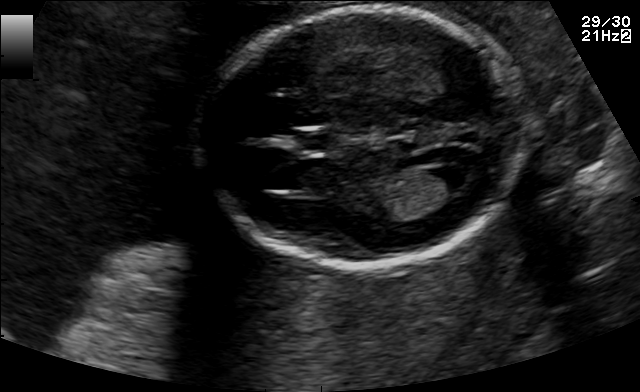
Fetal brain, trans-ventricular plane. Give [x1,y1,x2,y2] bounding boxes for each visible structure among: fetal head, CSP, LV.

Head: [195,4,539,275]
CSP: [296,131,329,149]
Lateral ventricle: [430,158,484,197]